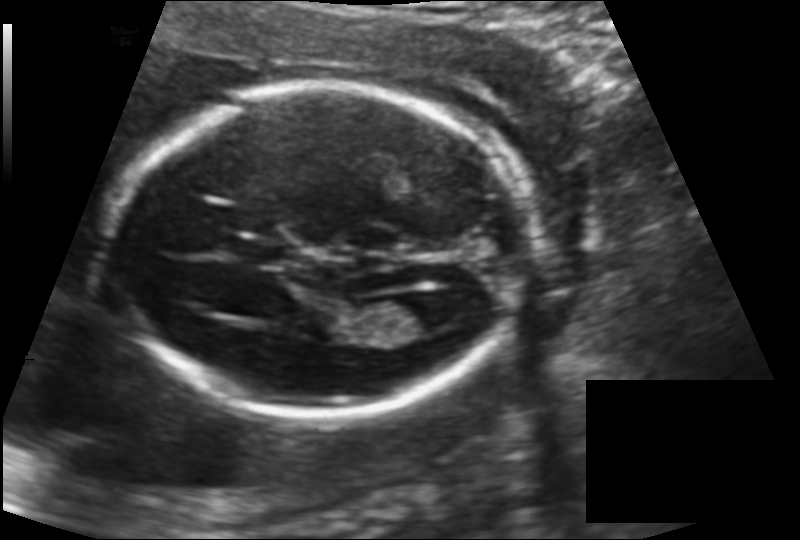
In this fetal head ultrasound, give the bounding box of the lateral ventricle. Image width: 113.5 mm.

[382,288,454,337]